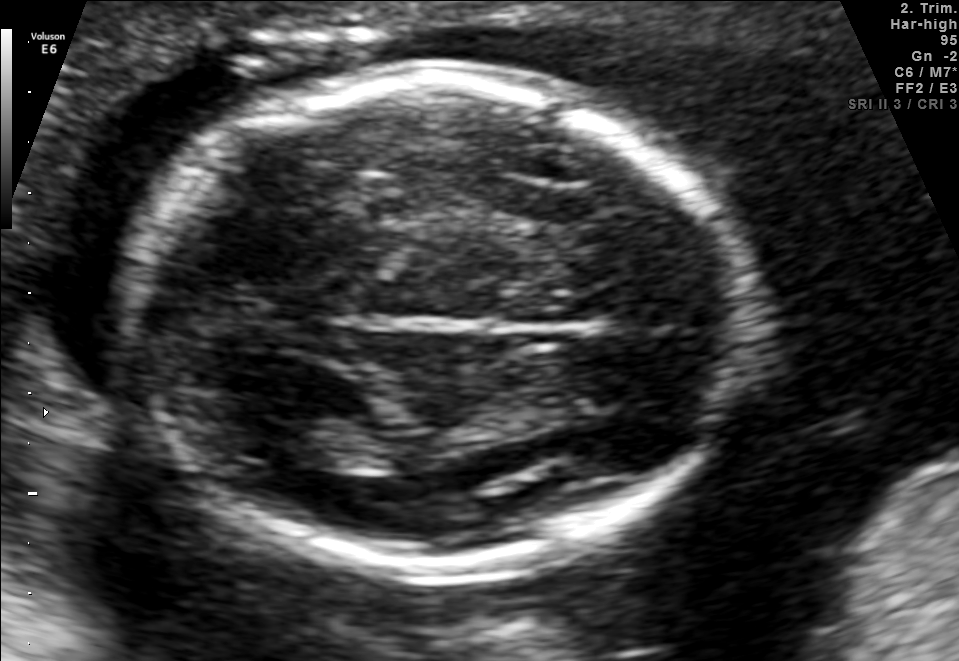
Identify the standard plane in this ultrasound image: fetal abdomen, fetal brain, fetal femur, fetal thorax, maternal cervix, or other. If it's fetal brain and one of the three standard brain planes (trans-thalamic, trans-cerebellum, trans-ventricular), name which.

Fetal brain (trans-thalamic plane)